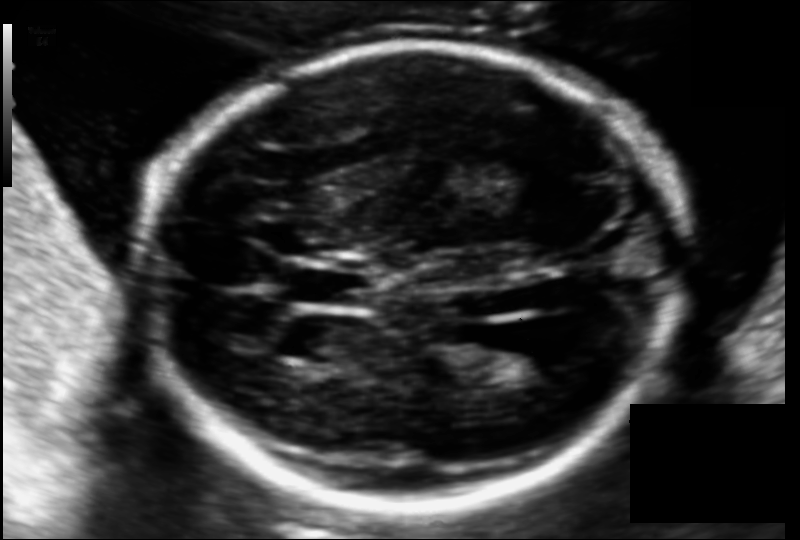
Estimate the fetal head circumference from this 2D ultrasound.

Head circumference: 191.5 mm (image width 94.4 mm).